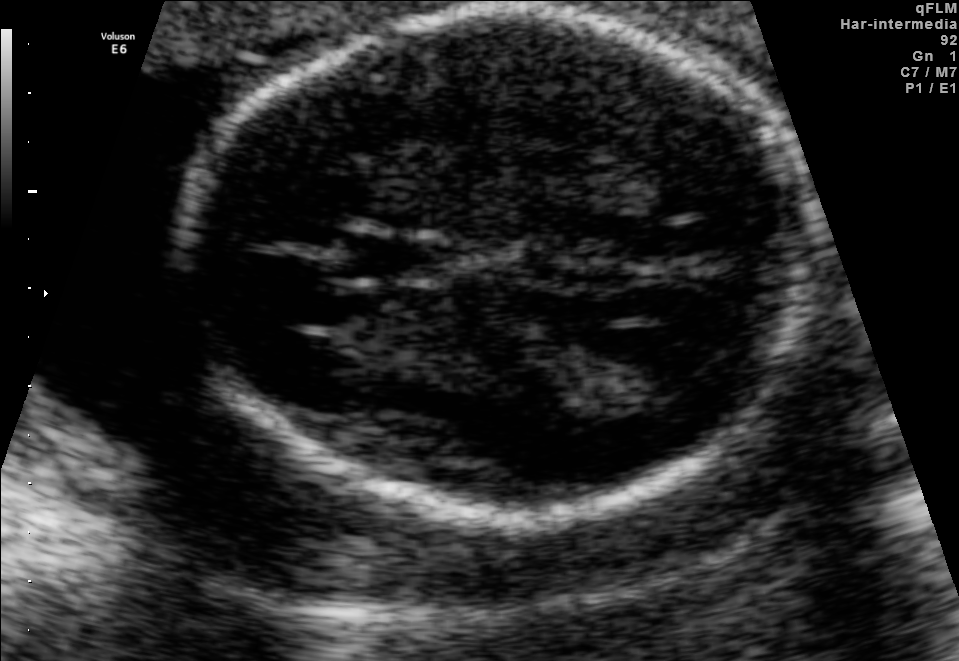
Classify this ultrasound image as one of these — fetal abdomen, fetal brain, fetal femur, fetal thorax, maternal cervix, or other. If it's fetal brain and one of the three standard brain planes (trans-thalamic, trans-cerebellum, trans-ventricular), name which.

Fetal brain (trans-thalamic plane)